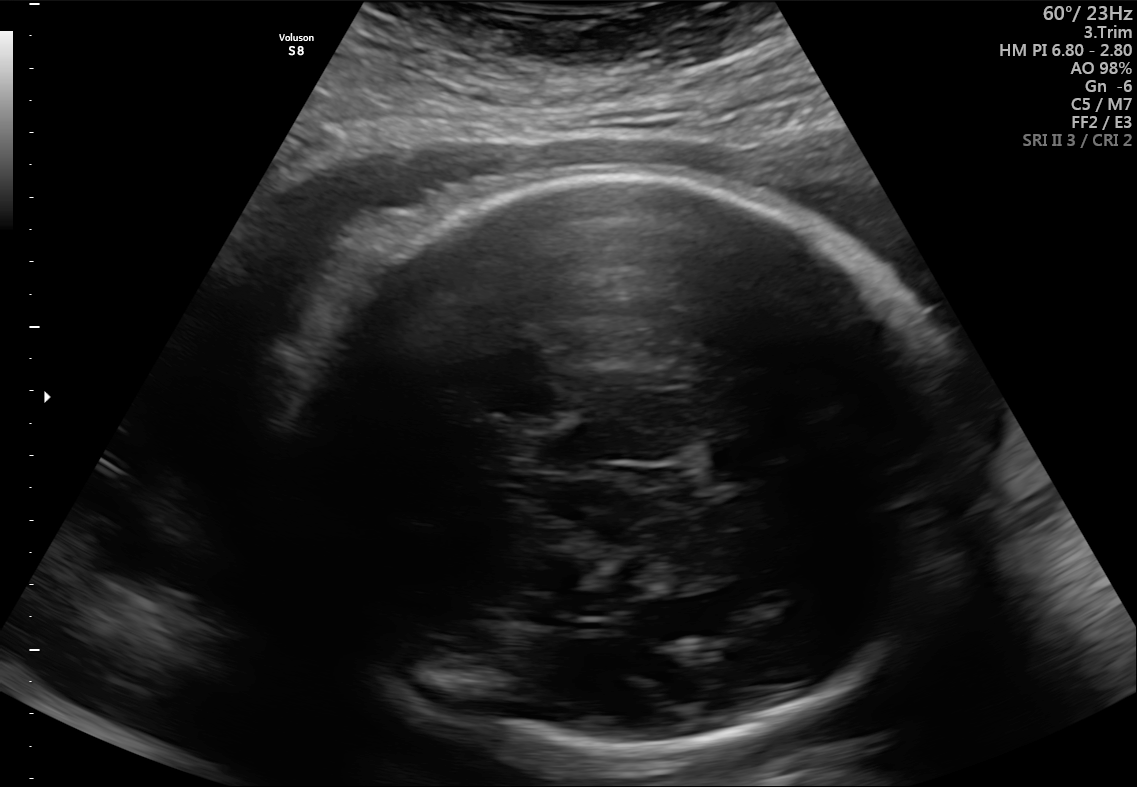
In this fetal brain, trans-thalamic plane, give bounding boxes for the head outline, cavum septum pellucidum (CSP), and lateral ventricle (LV), where visible.

Head: [299,173,969,757]
CSP: [710,440,777,479]